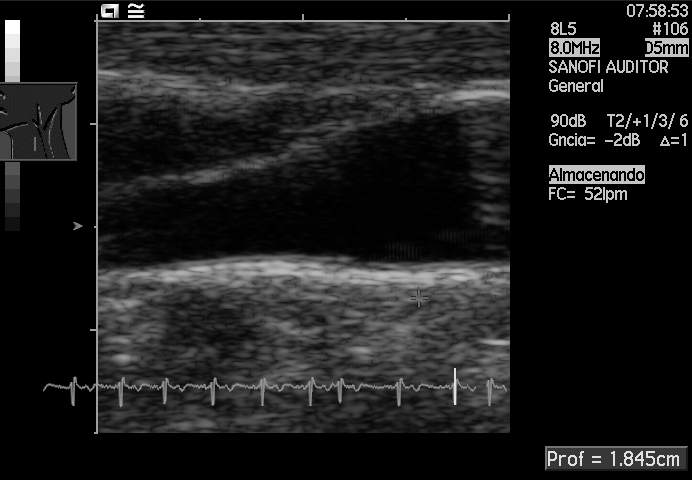
Identify the standard plane in this ultrasound image: fetal abdomen, fetal brain, fetal femur, fetal thorax, maternal cervix, or other. If it's fetal brain and one of the three standard brain planes (trans-thalamic, trans-cerebellum, trans-ventricular), name which.

Other